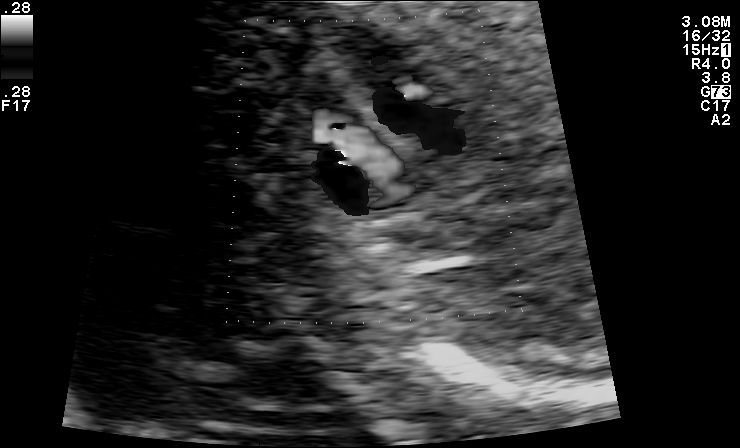
Classify this ultrasound image as one of these — fetal abdomen, fetal brain, fetal femur, fetal thorax, maternal cervix, or other. If it's fetal brain and one of the three standard brain planes (trans-thalamic, trans-cerebellum, trans-ventricular), name which.

Other